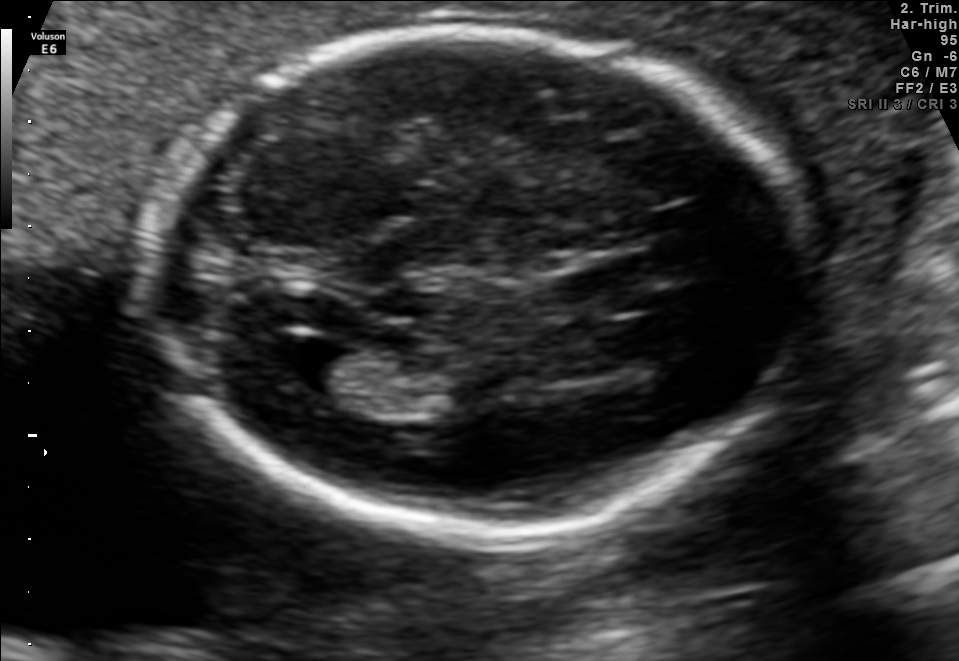
Fetal brain, trans-ventricular plane. Where is the lateral ventricle?

Lateral ventricle bounding box: [249,314,361,403]